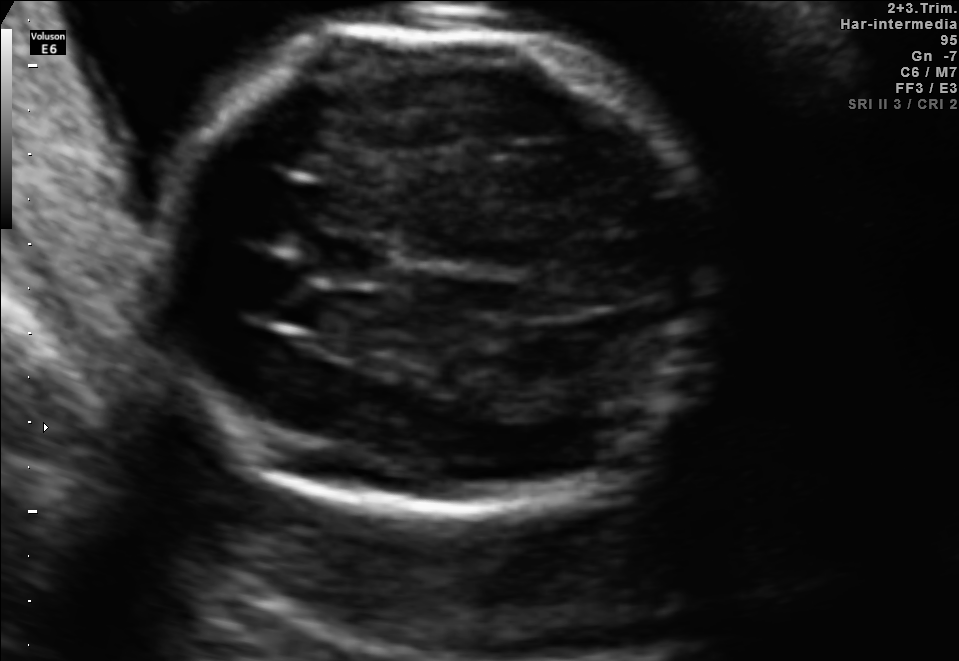
In this fetal brain, trans-thalamic plane, give the bounding box of the fetal head.

[143,26,710,519]